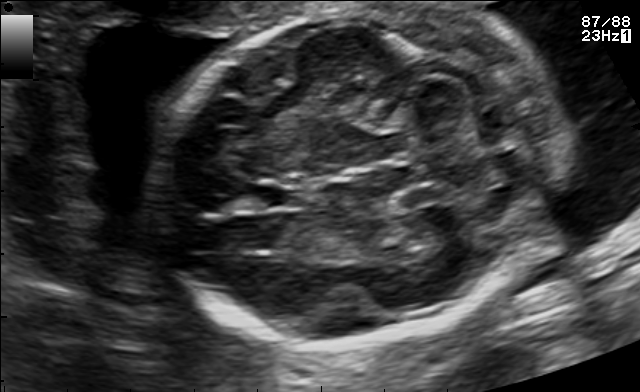
Fetal brain, trans-cerebellum plane. Where is the cavum septum pellucidum?

CSP bounding box: [245,183,301,209]